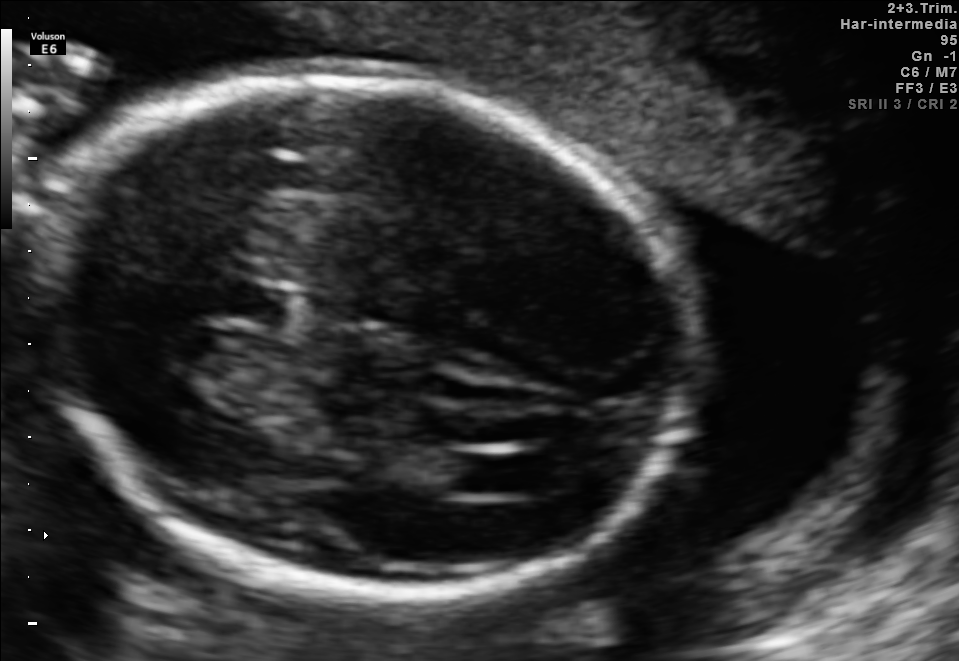
Fetal brain, trans-ventricular plane. Locate the fetal head.

Head: [29,62,704,607]